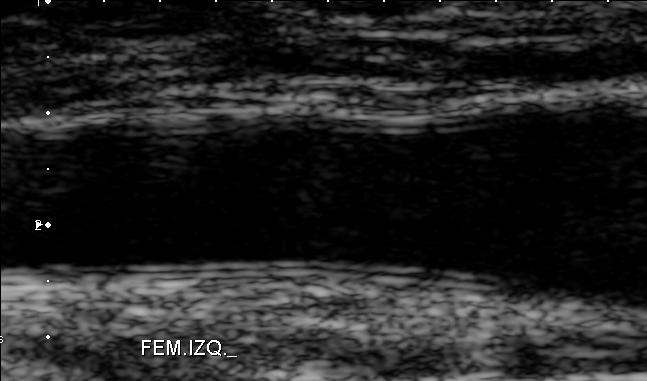
This is a 2D ultrasound frame. Does it show fetal abdomen, fetal brain, fetal femur, fetal thorax, maternal cervix, or other? If it's fetal brain and one of the three standard brain planes (trans-thalamic, trans-cerebellum, trans-ventricular), name which.

Other